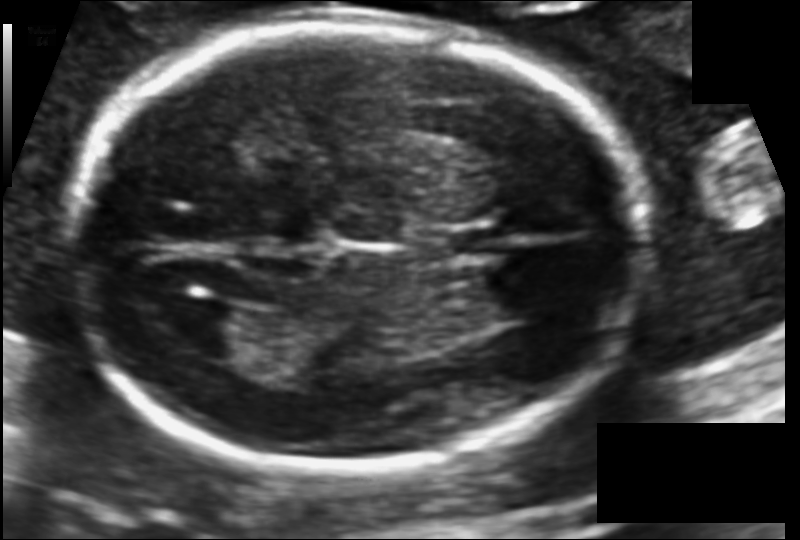
Fetal head ultrasound. Image width: 90.1 mm. Locate the lateral ventricle.

Lateral ventricle: [157,293,251,364]